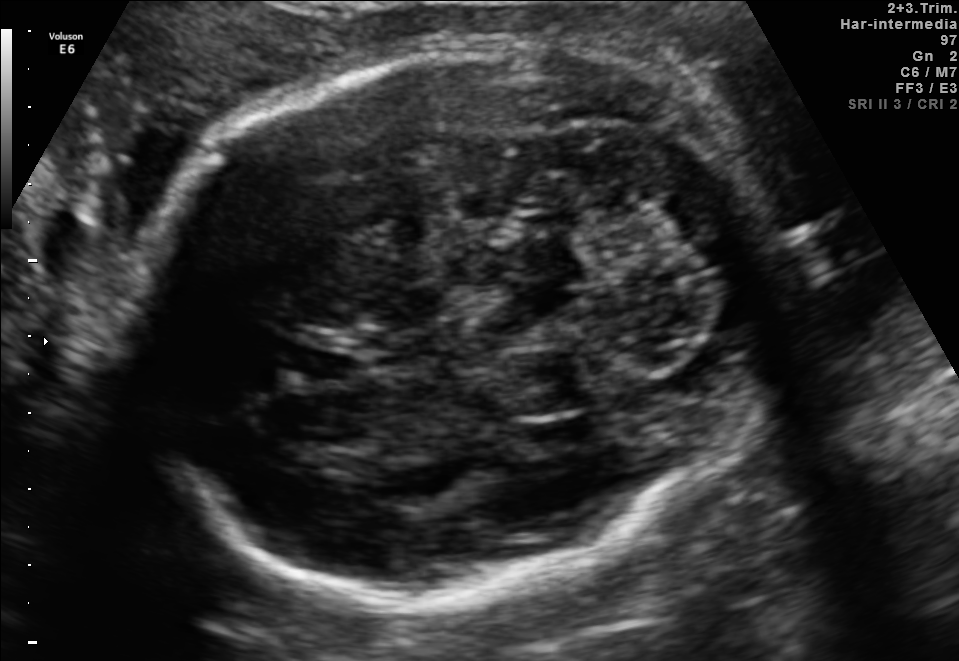
Fetal brain, trans-cerebellum plane. Locate the cavum septum pellucidum.

CSP: [285,337,367,389]